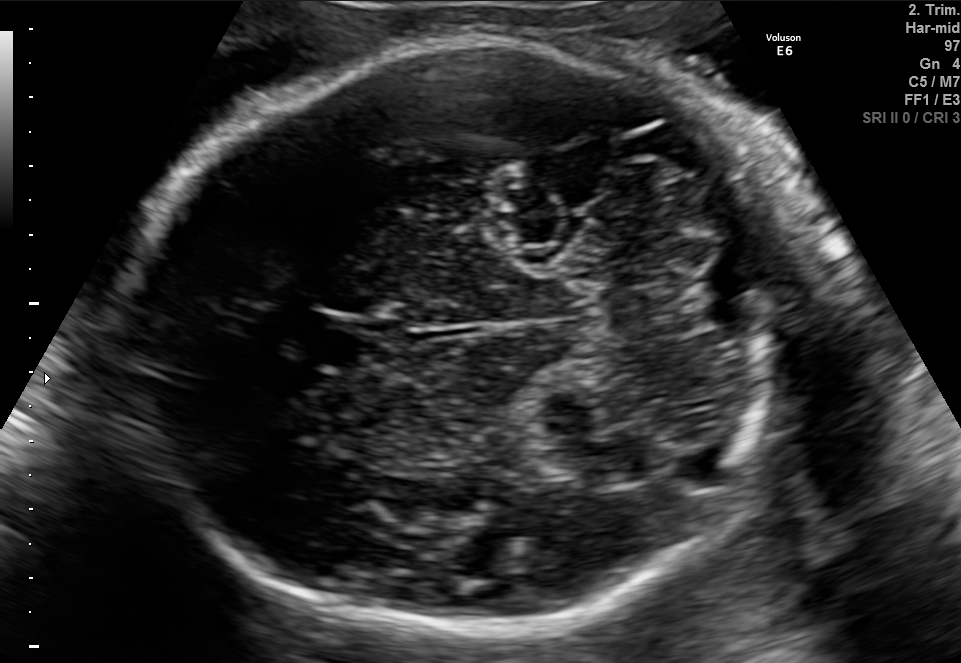
Fetal brain, trans-cerebellum plane. Locate the cavum septum pellucidum.

CSP: [292,307,385,381]